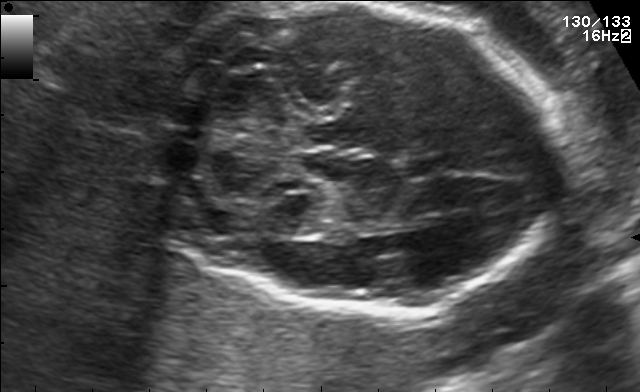
Fetal brain, trans-cerebellum plane. Give [x1,y1,x2,y2] bounding boxes for each visible structure among: fetal head, CSP, LV.

Head: [150,4,561,315]
CSP: [399,151,455,182]